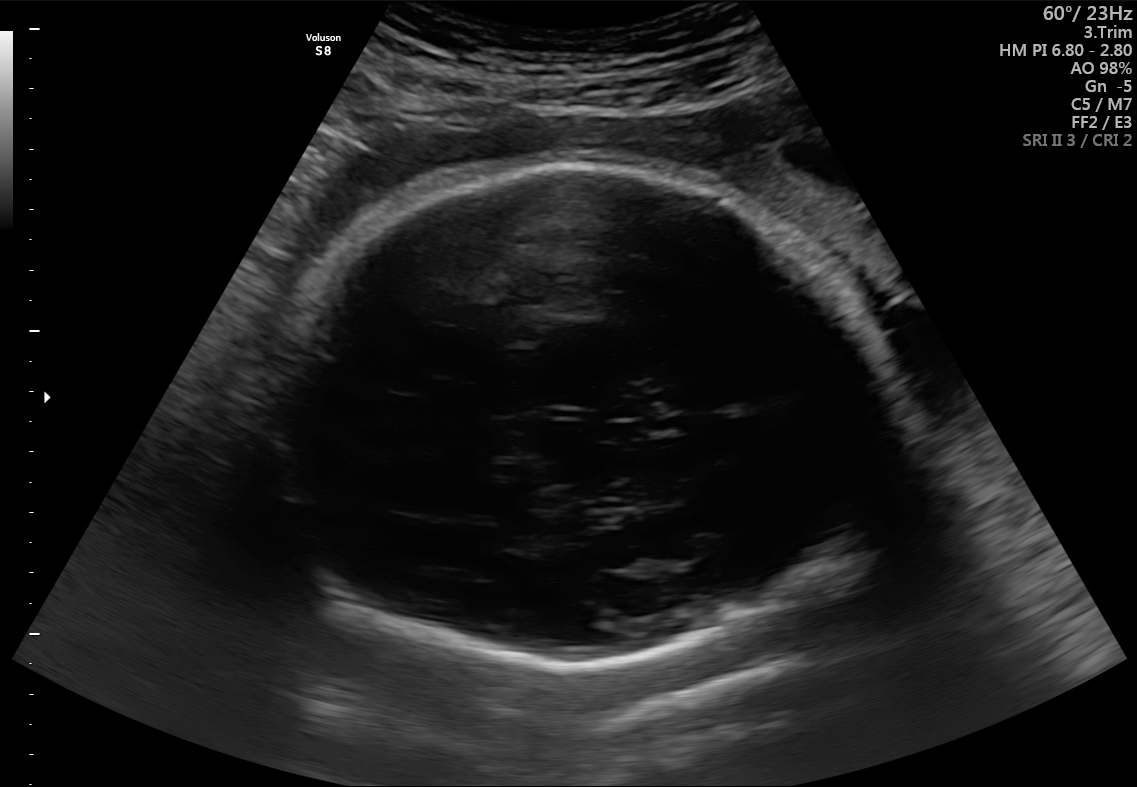
Fetal brain, trans-thalamic plane. Where is the fetal head?

Head bounding box: [263,161,900,664]